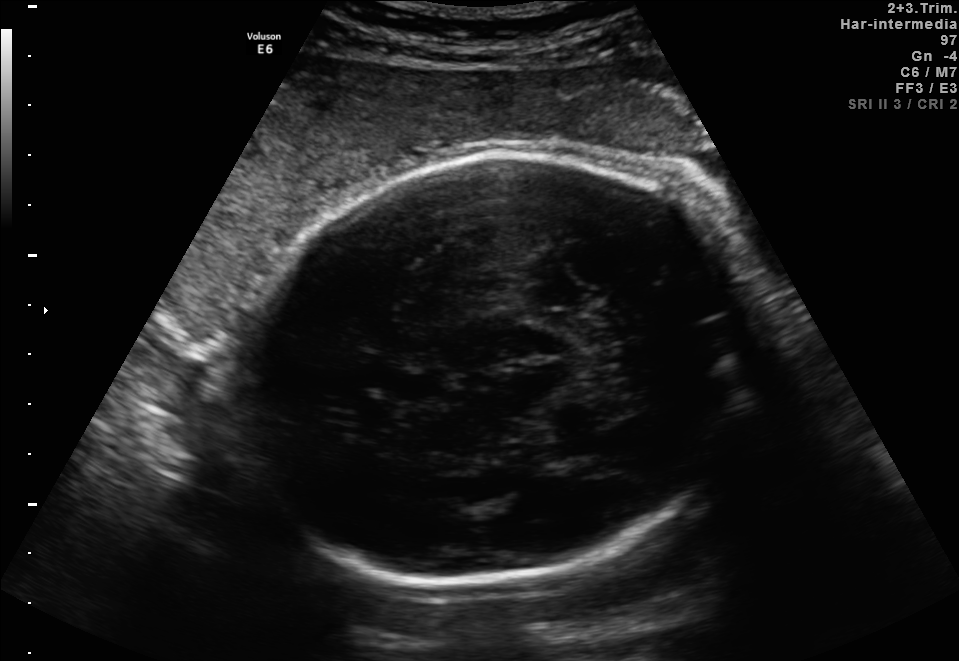
Classify this ultrasound image as one of these — fetal abdomen, fetal brain, fetal femur, fetal thorax, maternal cervix, or other. If it's fetal brain and one of the three standard brain planes (trans-thalamic, trans-cerebellum, trans-ventricular), name which.

Fetal brain (trans-thalamic plane)